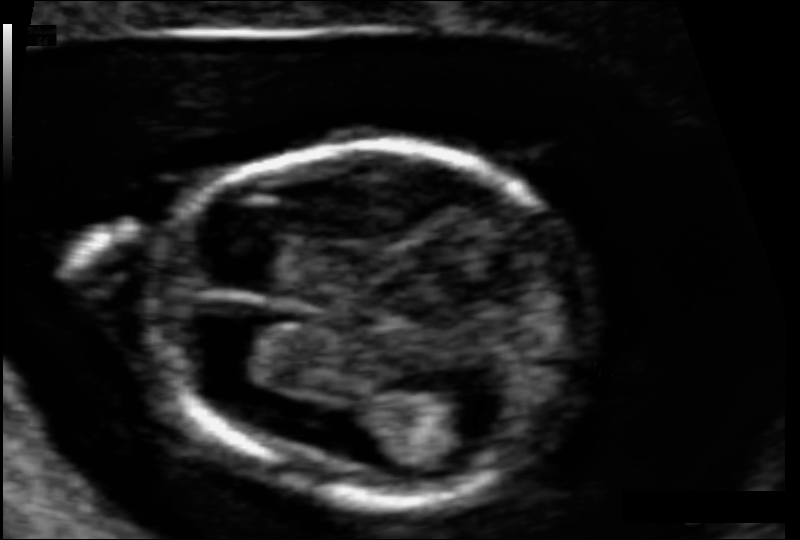
Fetal head ultrasound. Image width: 50.1 mm. Give [x1,y1,x2,y2] bounding boxes for each visible structure among: fetal head, CSP, LV.

Head: [149,145,592,502]